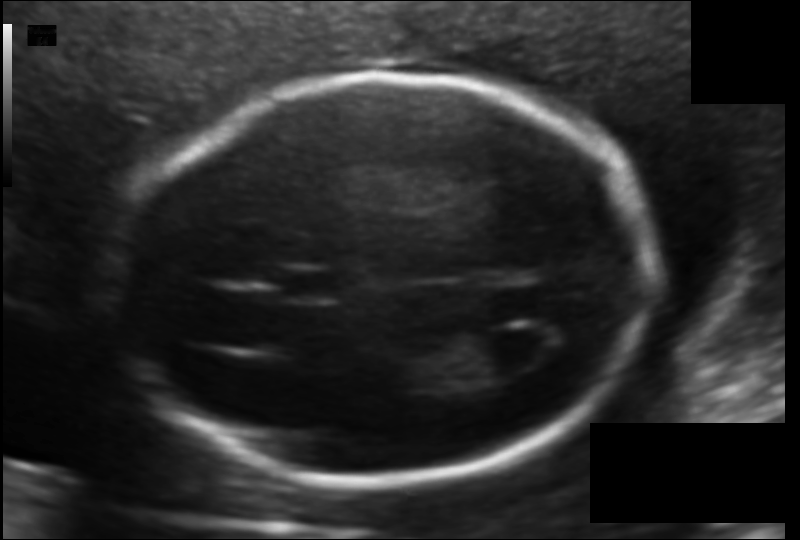
Fetal head ultrasound. Image width: 93.0 mm. Give [x1,y1,x2,y2] bounding boxes for each visible structure among: fetal head, CSP, LV.

Head: [124,76,651,484]
CSP: [270,269,342,300]
Lateral ventricle: [456,314,551,387]